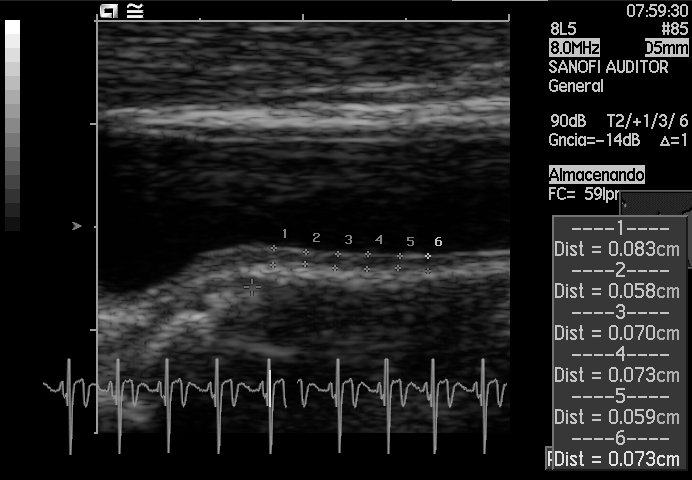
Identify the standard plane in this ultrasound image: fetal abdomen, fetal brain, fetal femur, fetal thorax, maternal cervix, or other. If it's fetal brain and one of the three standard brain planes (trans-thalamic, trans-cerebellum, trans-ventricular), name which.

Other